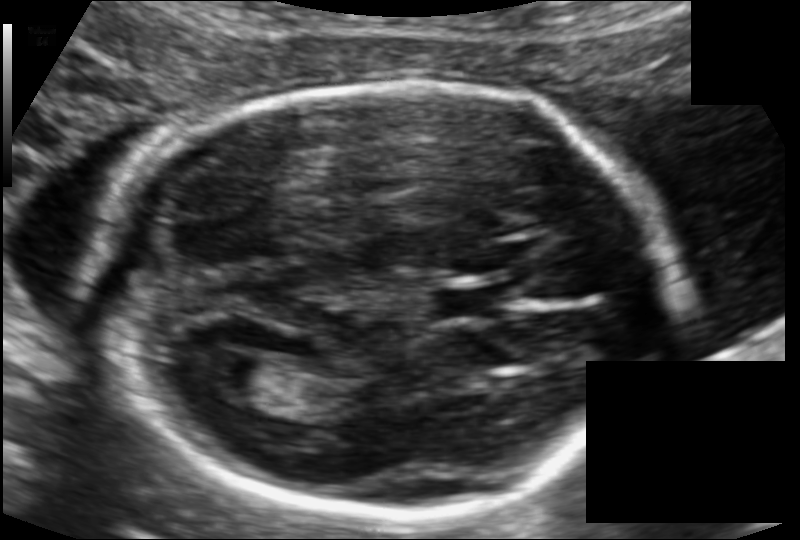
Measure the fetal head circumference shown in this ultrasound image. Image width: 87.3 mm.

Head circumference: 180.7 mm.